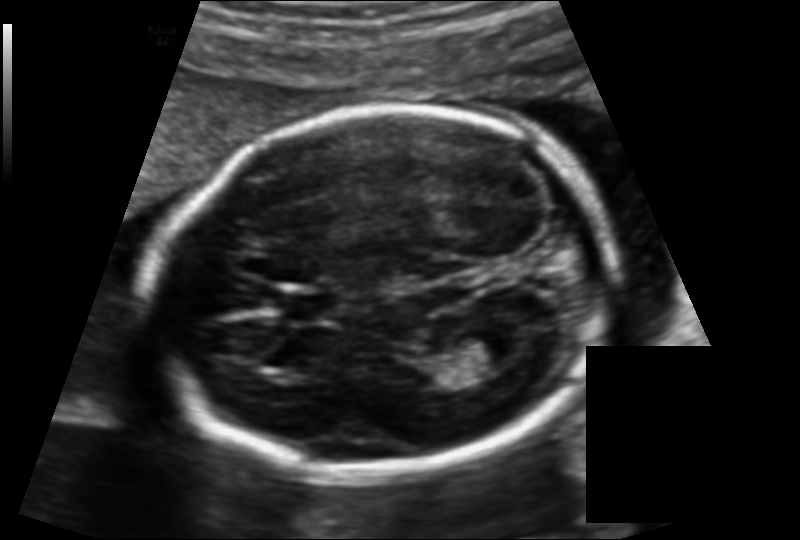
Fetal head ultrasound. Image width: 104.7 mm. Locate the fetal head.

Head: [153,105,615,475]